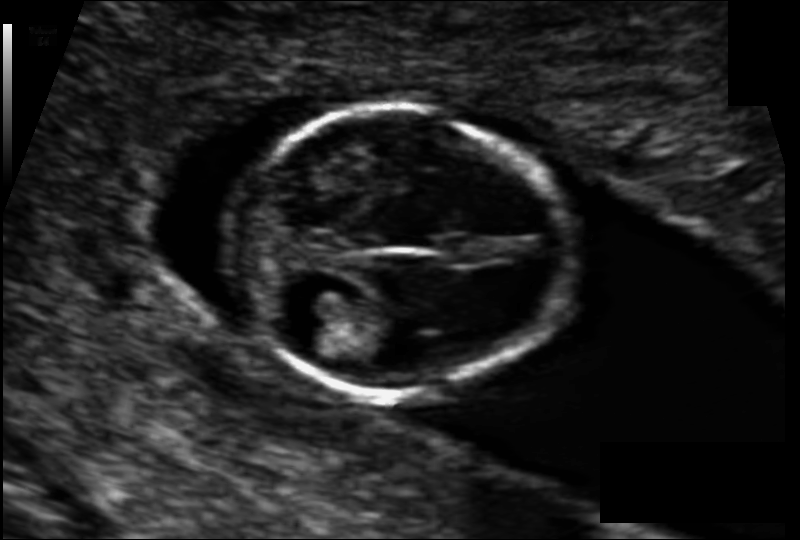
Fetal head ultrasound. Image width: 63.0 mm. Locate the fetal head and, if visible, the cavum septum pellucidum (CSP) and lateral ventricle (LV). Give bounding boxes as [x1,y1,x2,y2].

Head: [229,109,566,399]